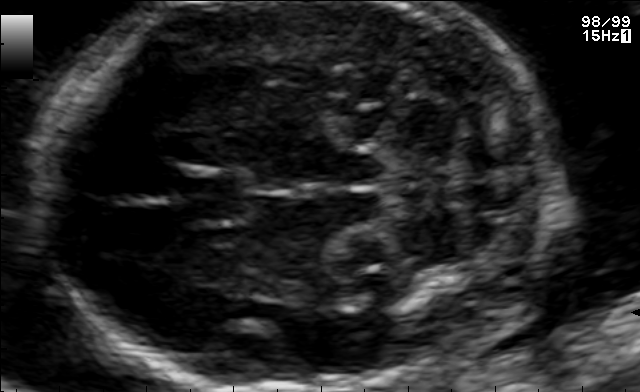
Fetal brain, trans-cerebellum plane. Locate the fetal head and, if visible, the cavum septum pellucidum (CSP) and lateral ventricle (LV). Give bounding boxes as [x1,y1,x2,y2].

Head: [35,4,555,390]
CSP: [178,171,248,224]